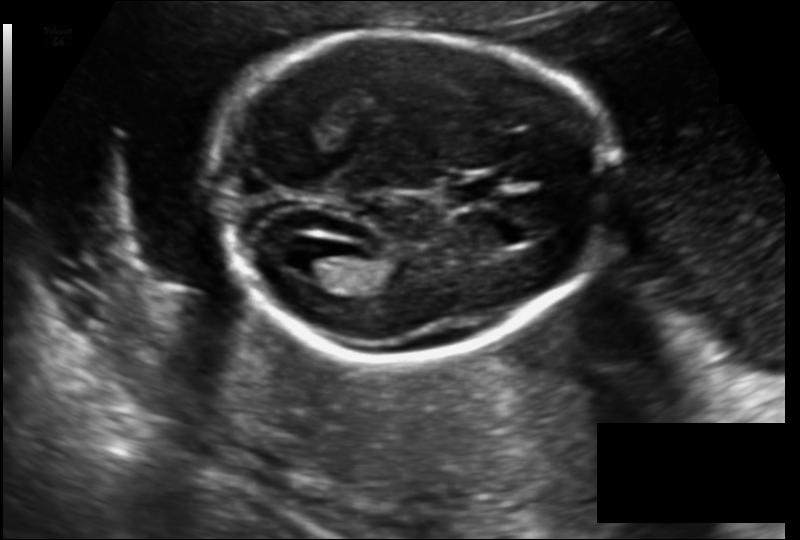
Fetal head ultrasound. Image width: 113.3 mm. Locate the lateral ventricle.

Lateral ventricle: [281,238,347,289]